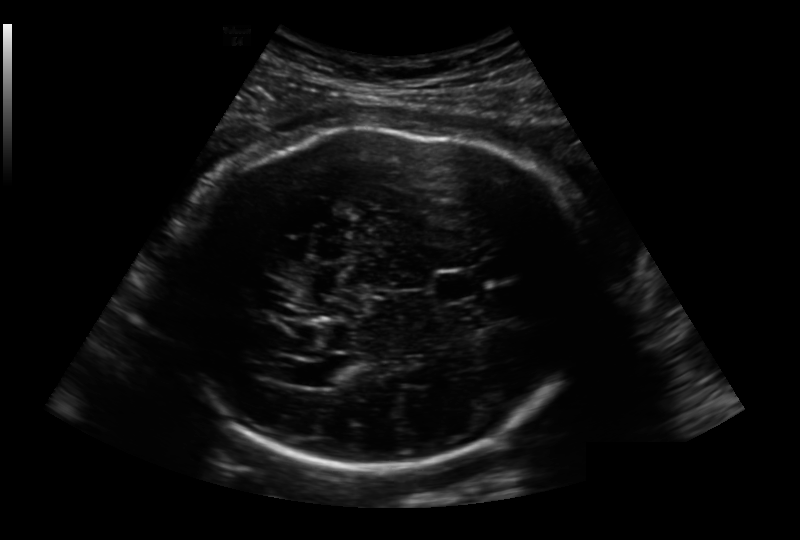
Fetal head ultrasound. Image width: 188.6 mm. Where is the cavum septum pellucidum?

CSP bounding box: [432,264,488,305]